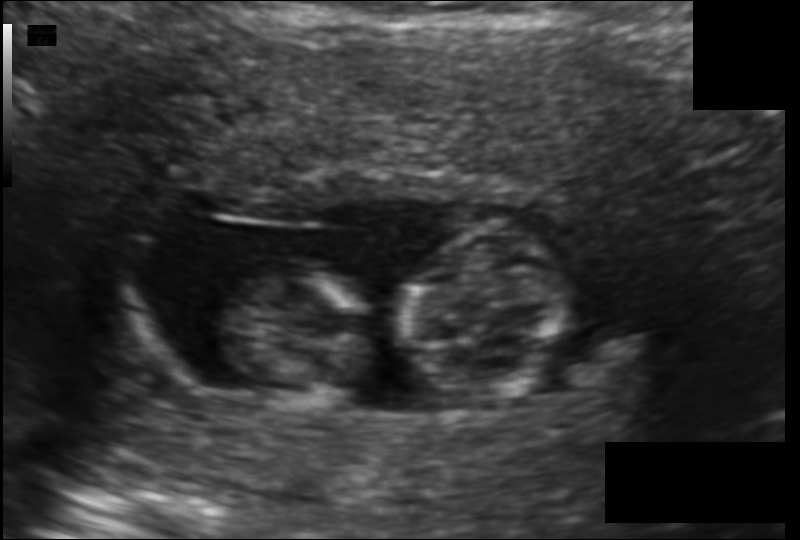
Measure the fetal head circumference shown in this ultrasound image. Image width: 95.3 mm.

Head circumference: 67.9 mm.